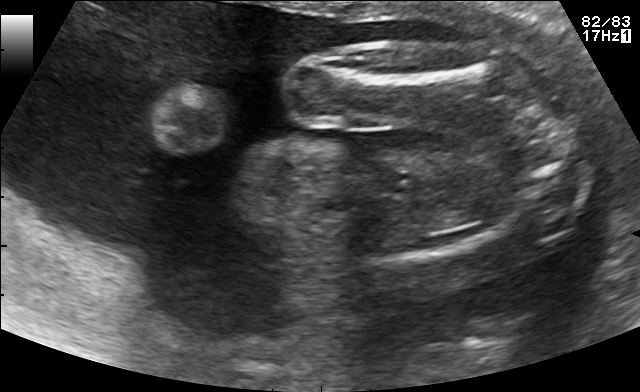
Identify the standard plane in this ultrasound image: fetal abdomen, fetal brain, fetal femur, fetal thorax, maternal cervix, or other. If it's fetal brain and one of the three standard brain planes (trans-thalamic, trans-cerebellum, trans-ventricular), name which.

Fetal femur